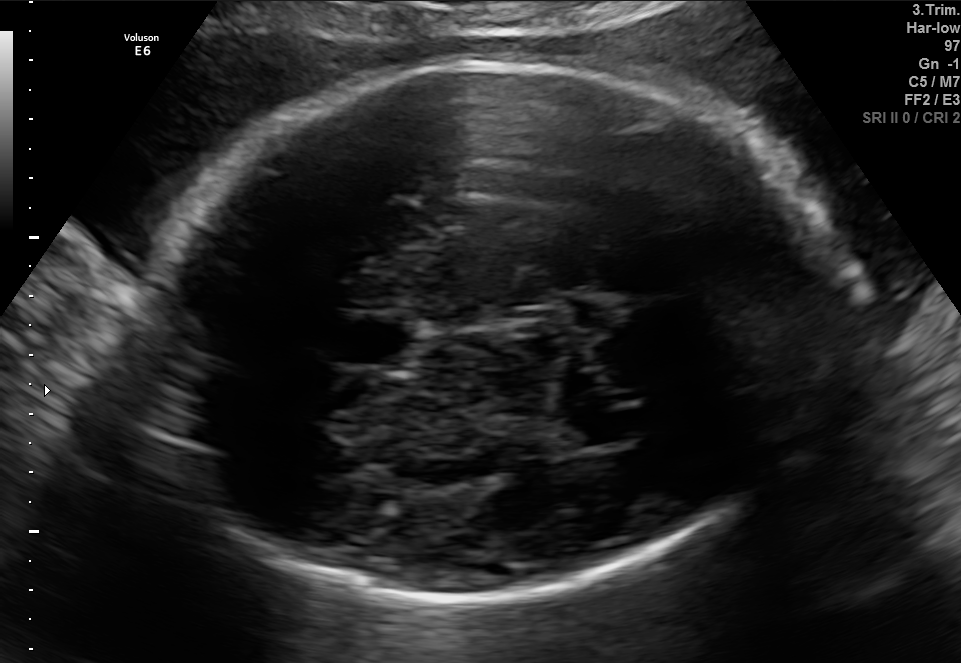
Fetal brain, trans-thalamic plane. Where is the fetal head?

Head bounding box: [138,61,847,596]